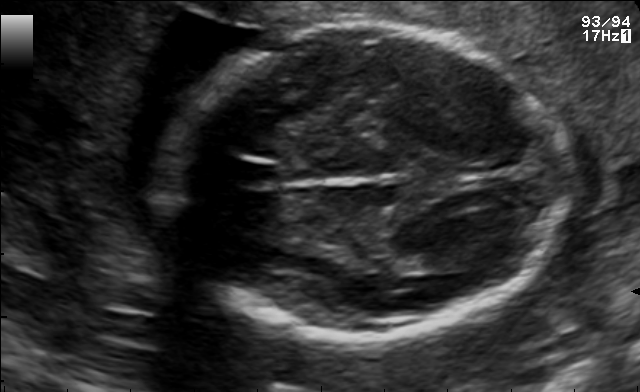
This is a 2D ultrasound frame. Does it show fetal abdomen, fetal brain, fetal femur, fetal thorax, maternal cervix, or other? If it's fetal brain and one of the three standard brain planes (trans-thalamic, trans-cerebellum, trans-ventricular), name which.

Fetal brain (trans-thalamic plane)